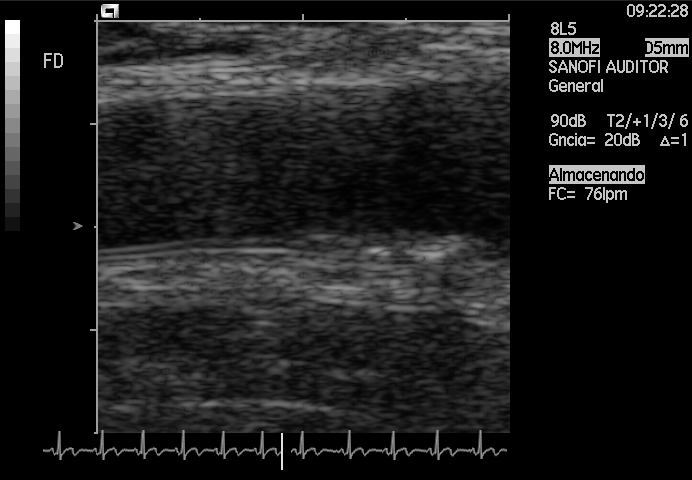
Classify this ultrasound image as one of these — fetal abdomen, fetal brain, fetal femur, fetal thorax, maternal cervix, or other. If it's fetal brain and one of the three standard brain planes (trans-thalamic, trans-cerebellum, trans-ventricular), name which.

Other